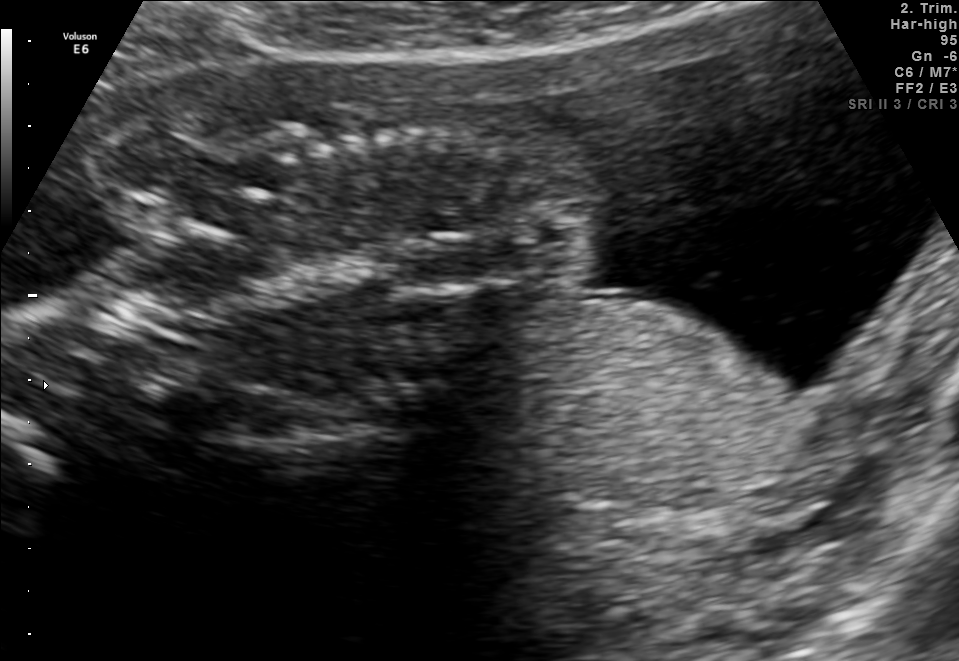
Classify this ultrasound image as one of these — fetal abdomen, fetal brain, fetal femur, fetal thorax, maternal cervix, or other. If it's fetal brain and one of the three standard brain planes (trans-thalamic, trans-cerebellum, trans-ventricular), name which.

Other